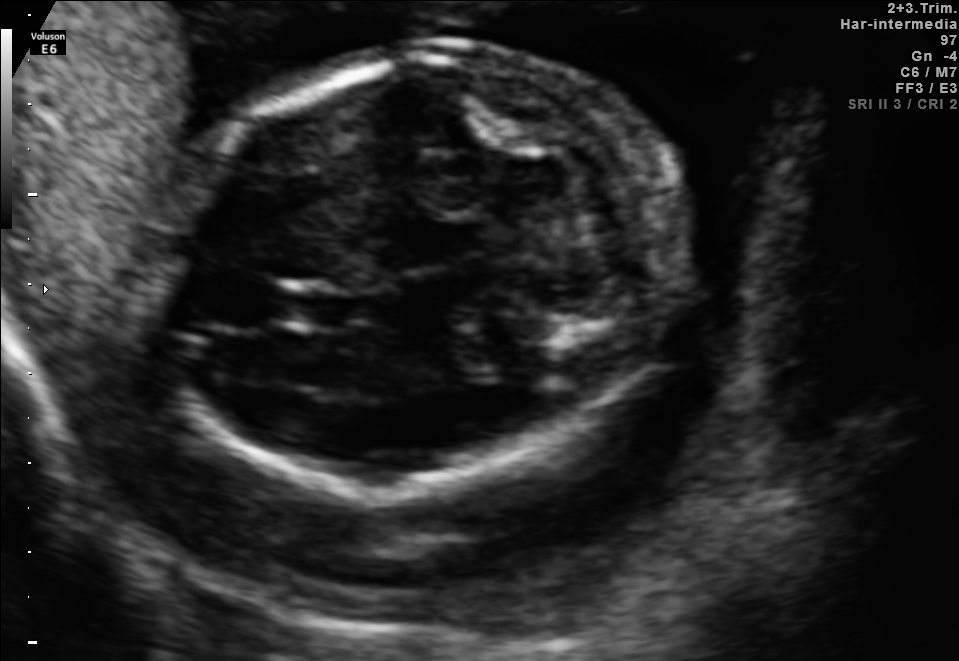
Classify this ultrasound image as one of these — fetal abdomen, fetal brain, fetal femur, fetal thorax, maternal cervix, or other. If it's fetal brain and one of the three standard brain planes (trans-thalamic, trans-cerebellum, trans-ventricular), name which.

Fetal brain (trans-cerebellum plane)